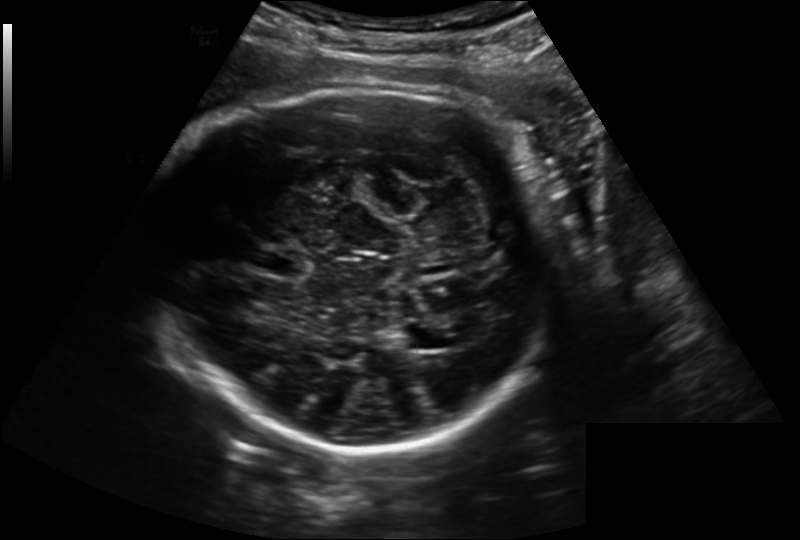
Fetal head ultrasound. Image width: 177.2 mm. Locate the cavum septum pellucidum.

CSP: [251,245,312,284]